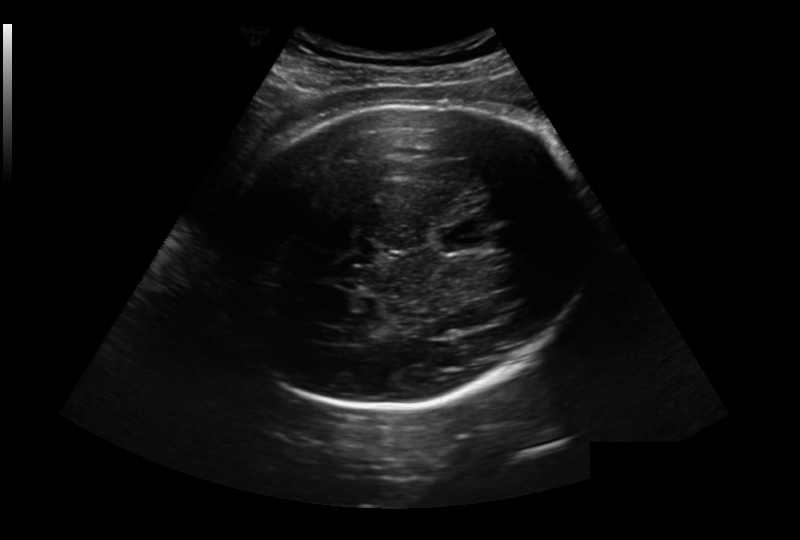
In this fetal head ultrasound, give the bounding box of the fetal head. Image width: 224.8 mm.

[215,107,591,410]